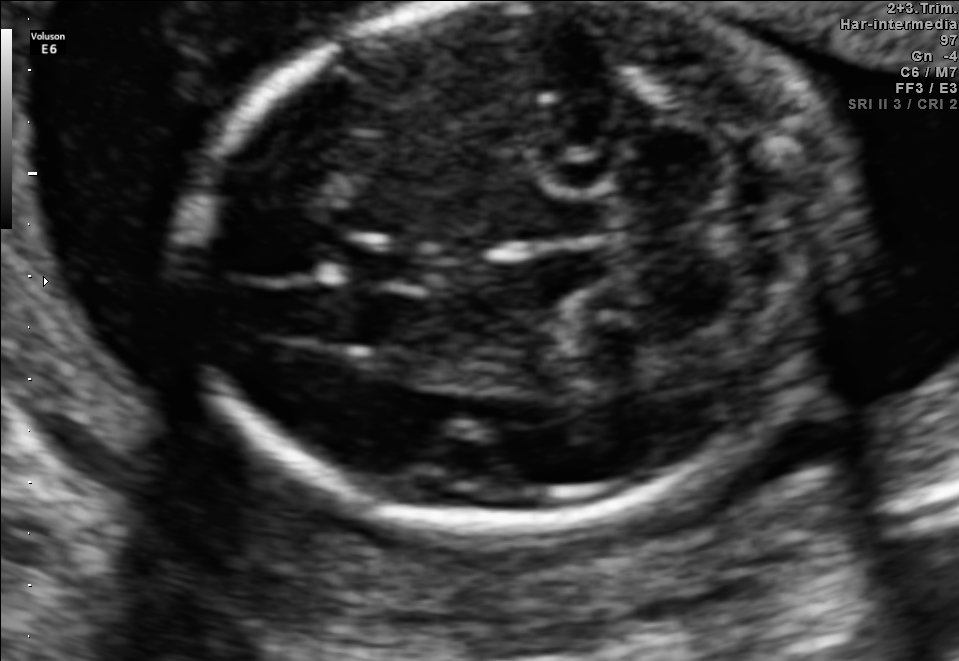
Fetal brain, trans-cerebellum plane. Locate the cavum septum pellucidum.

CSP: [328,235,426,291]